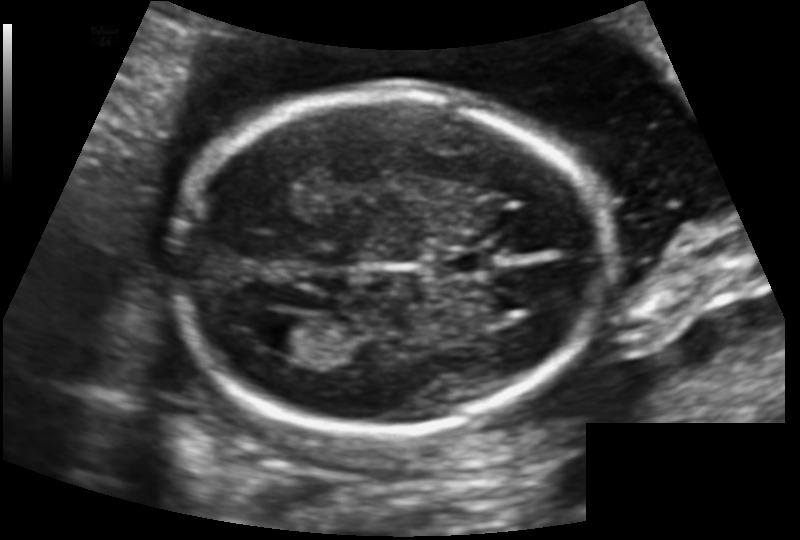
What is the fetal head circumference? Image width is 103.5 mm.

165.0 mm